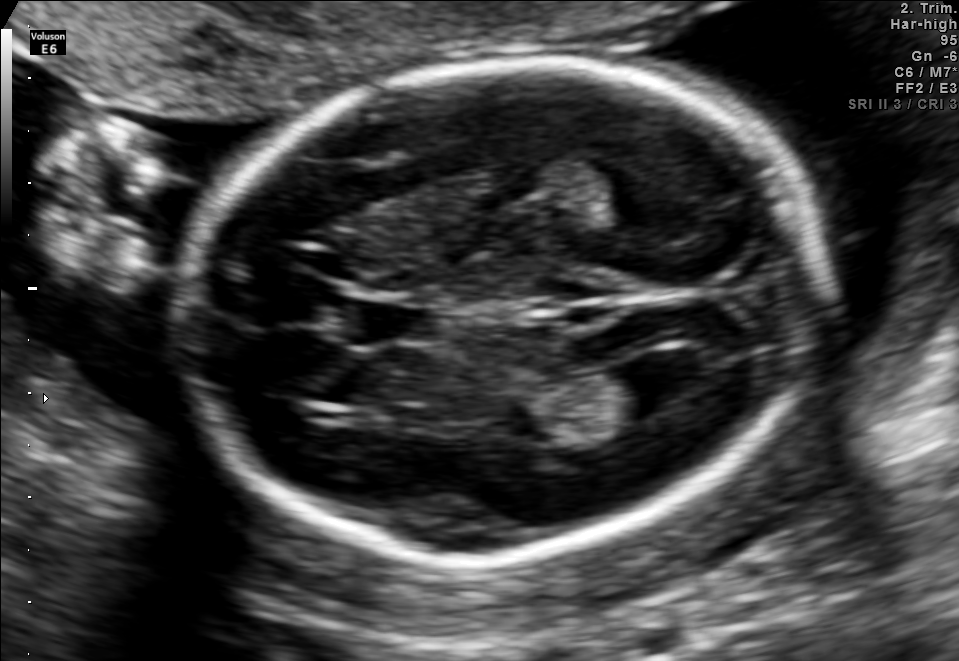
Fetal brain, trans-ventricular plane. Where is the fetal head?

Head bounding box: [167,46,844,571]